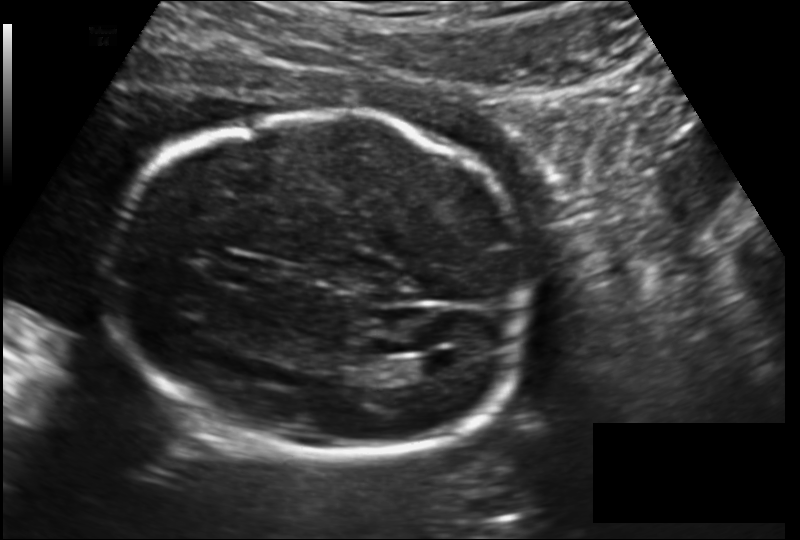
In this fetal head ultrasound, give the bounding box of the cavum septum pellucidum. Image width: 125.8 mm.

[217,252,272,289]